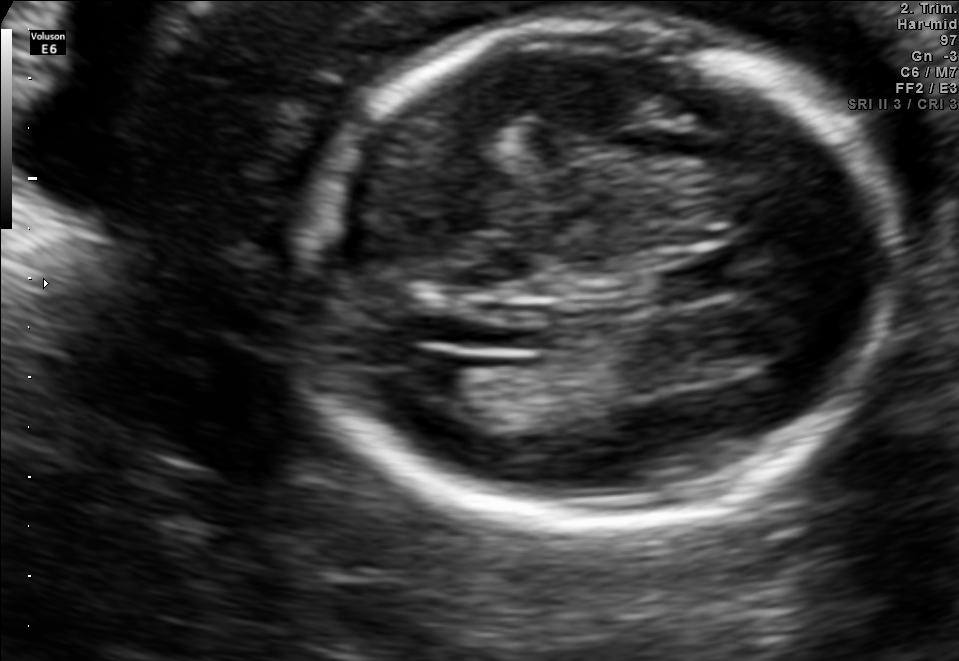
In this fetal brain, trans-ventricular plane, give the bounding box of the cavum septum pellucidum.

[657,253,750,308]